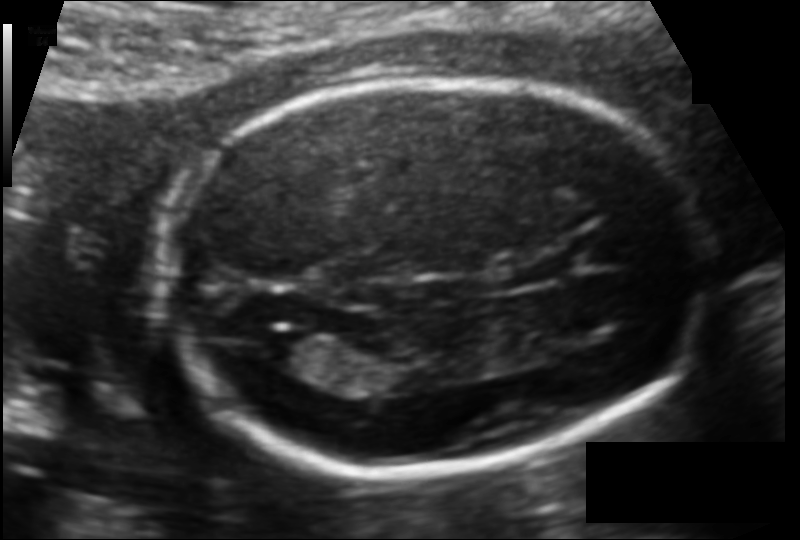
From this fetal ultrasound, estimate the head circumference (image width 87.1 mm).

Head circumference: 163.9 mm.